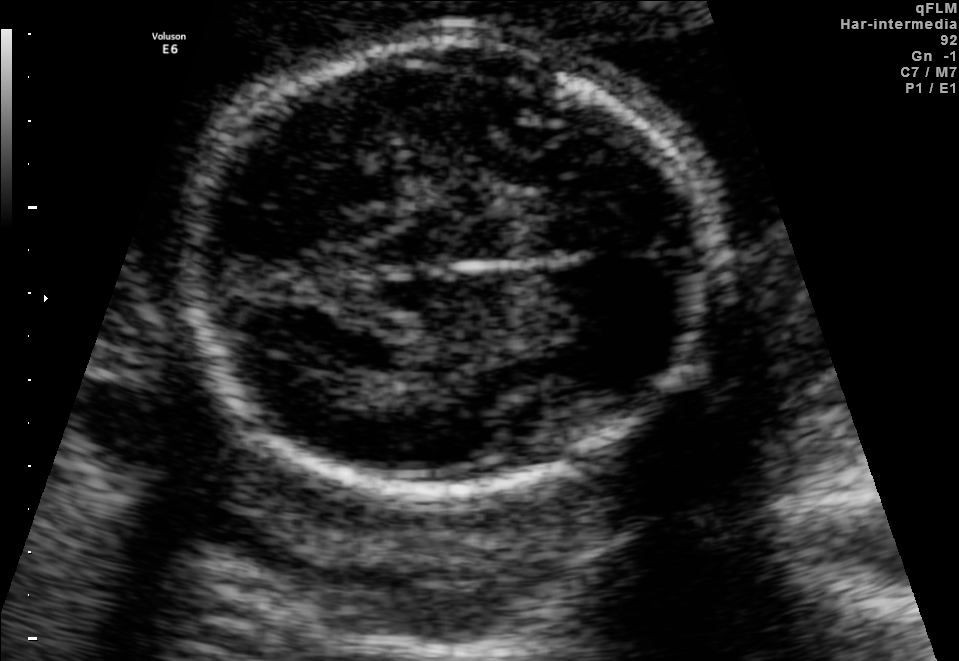
Fetal brain, trans-thalamic plane. Where is the fetal head?

Head bounding box: [181,44,714,489]